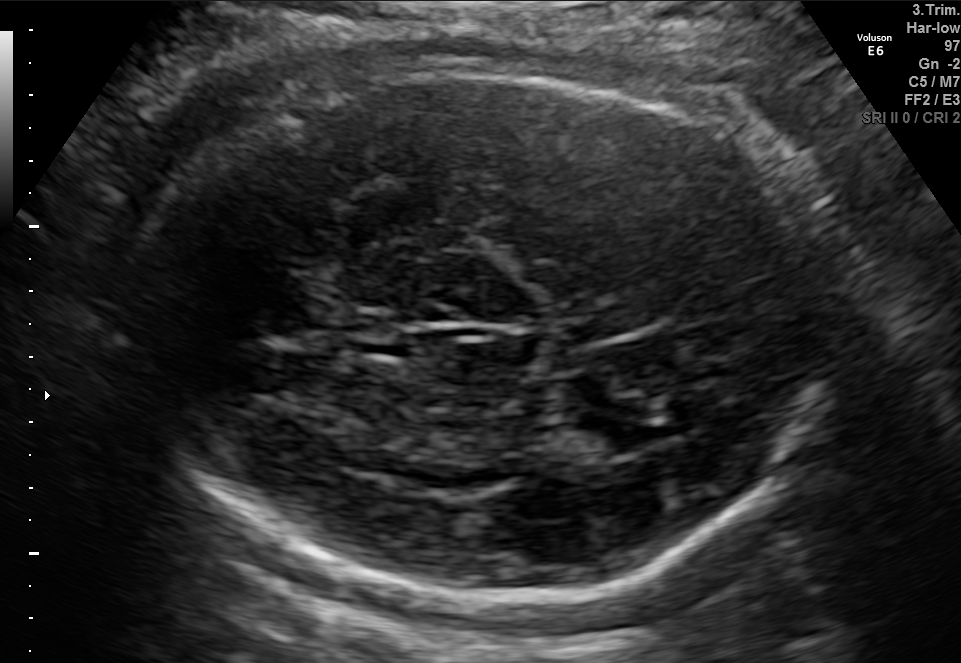
In this fetal brain, trans-thalamic plane, give the bounding box of the cavum septum pellucidum.

[351,336,417,360]